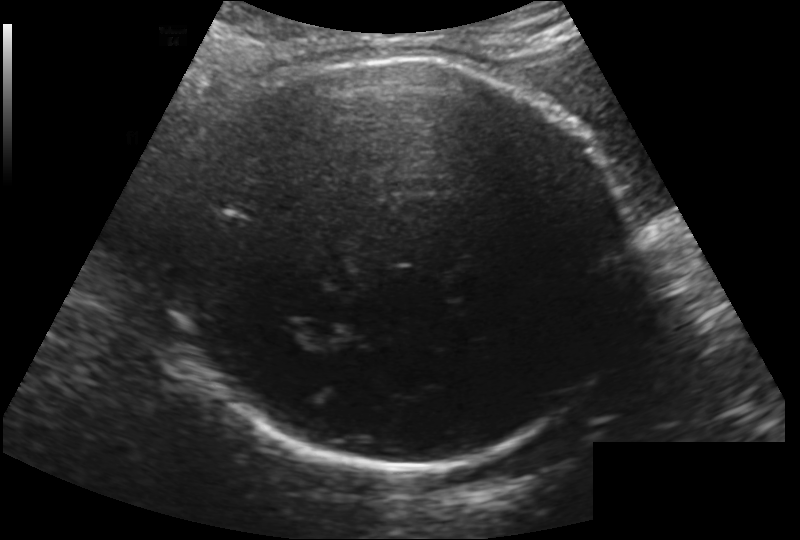
In this fetal head ultrasound, give bounding boxes for the head outline, cavum septum pellucidum (CSP), and lateral ventricle (LV), where visible. Image width: 160.1 mm.

Head: [166,59,632,471]